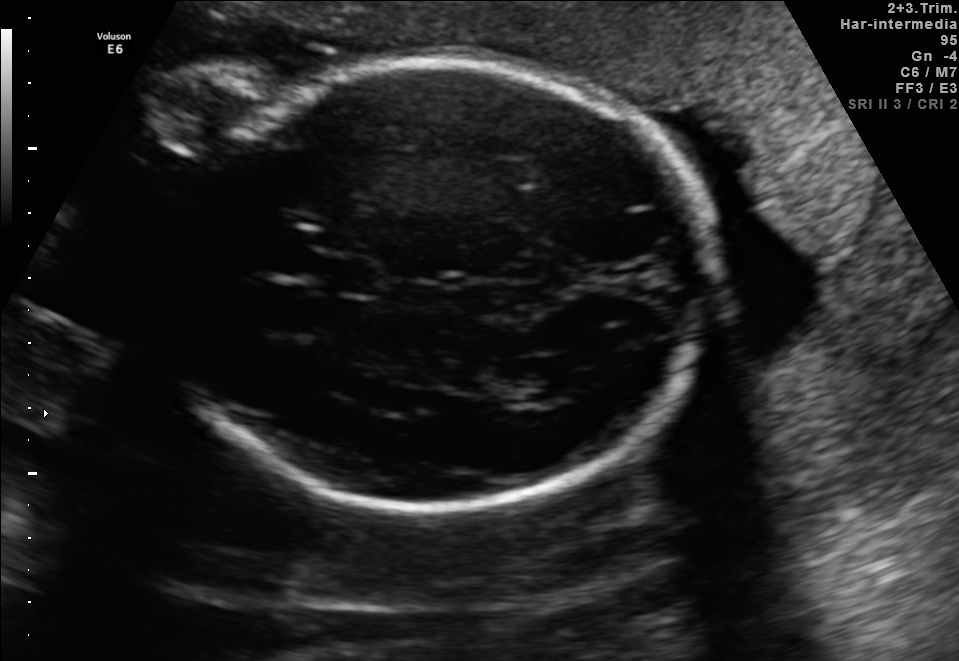
Fetal brain, trans-ventricular plane. Locate the cavum septum pellucidum.

CSP: [322,261,380,295]